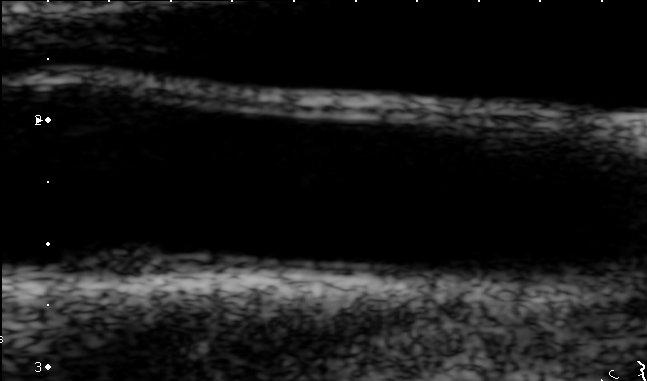
Which standard ultrasound plane is shown: fetal abdomen, fetal brain, fetal femur, fetal thorax, maternal cervix, or other? If it's fetal brain and one of the three standard brain planes (trans-thalamic, trans-cerebellum, trans-ventricular), name which.

Other